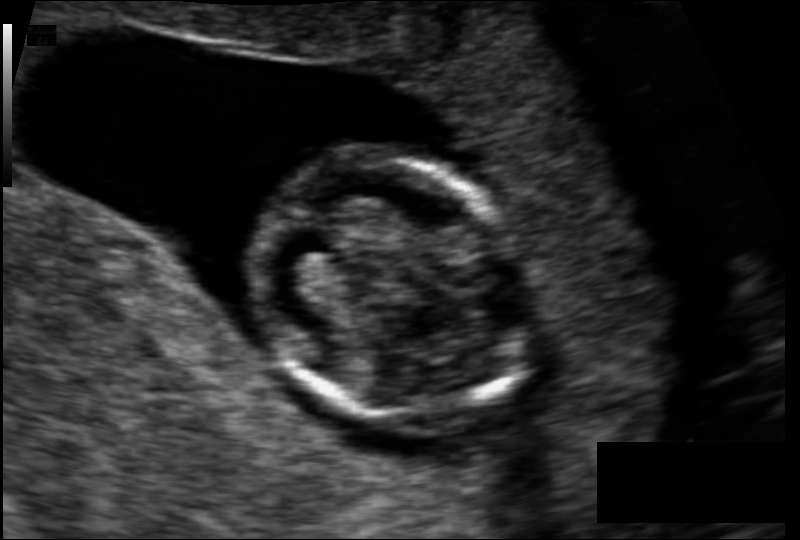
In this fetal head ultrasound, give the bounding box of the fetal head. Image width: 75.6 mm.

[254,153,528,423]